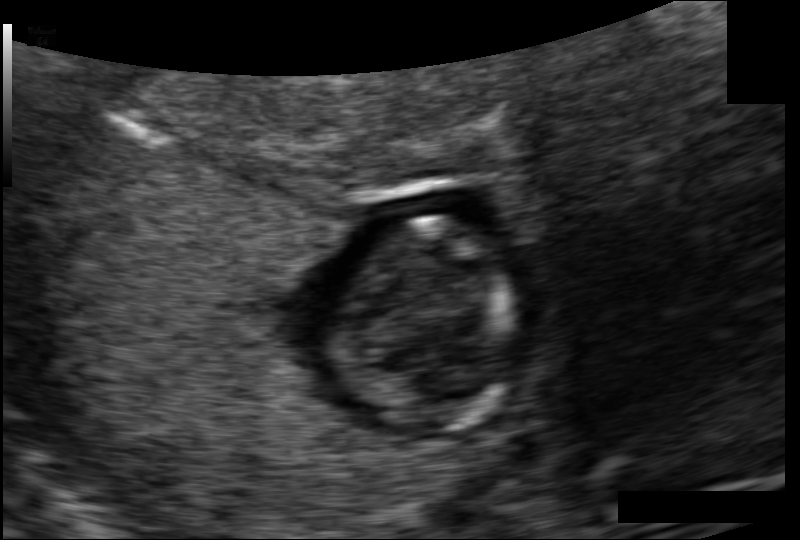
What is the fetal head circumference? Image width is 78.5 mm.

65.4 mm